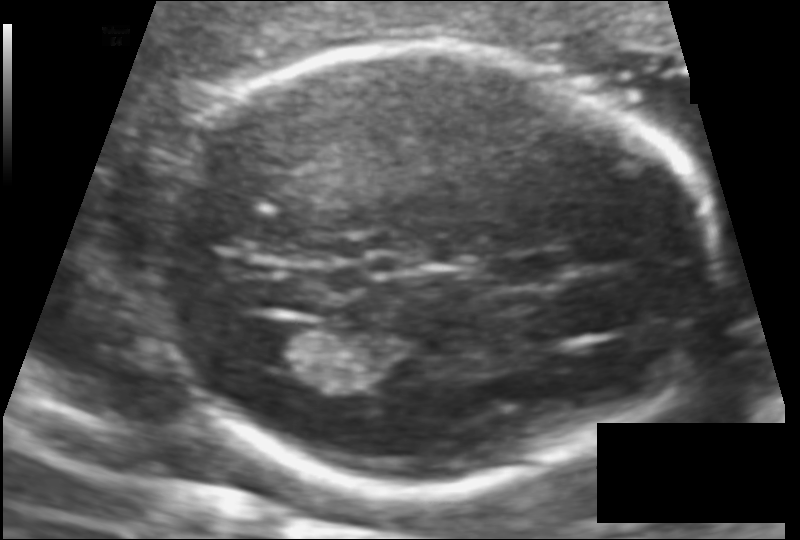
Fetal head ultrasound. Image width: 84.7 mm. Locate the fetal head and, if visible, the cavum septum pellucidum (CSP) and lateral ventricle (LV). Give bounding boxes as [x1,y1,x2,y2].

Head: [151,48,717,489]
CSP: [487,247,574,293]
Lateral ventricle: [239,318,324,372]